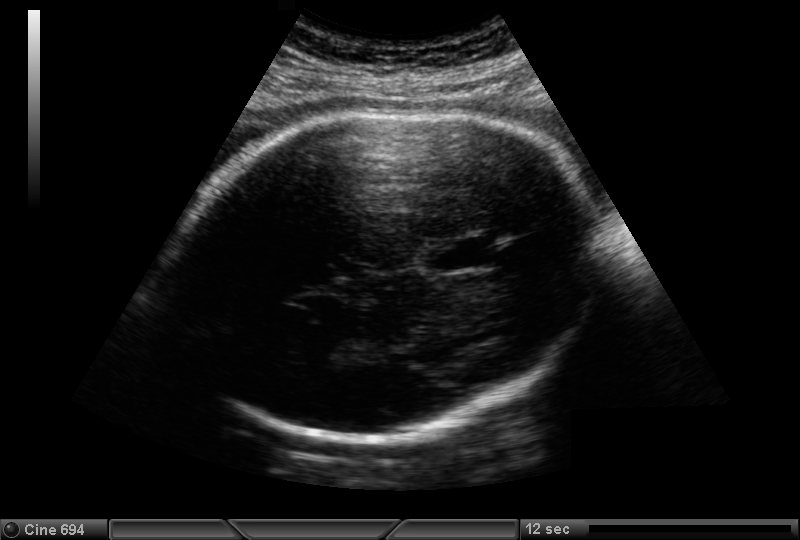
From this fetal ultrasound, estimate the head circumference (image width 176.7 mm).

Head circumference: 272.8 mm.